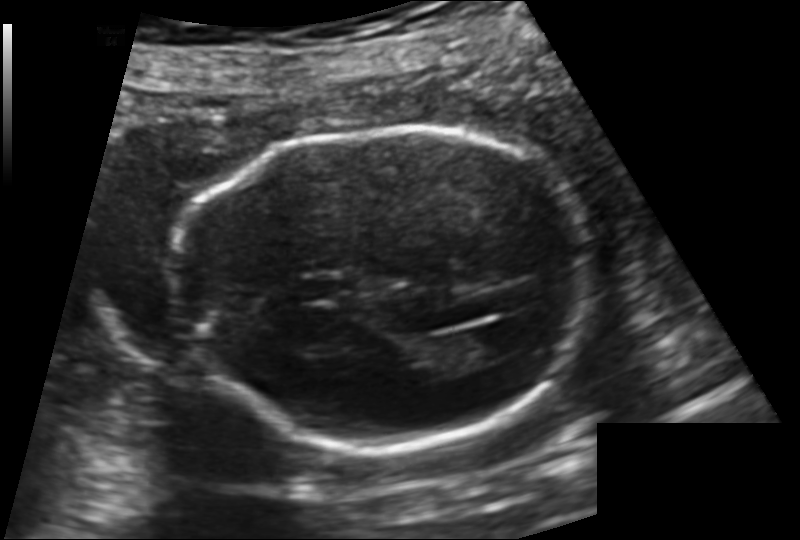
Measure the fetal head circumference shown in this ultrasound image. Image width: 115.3 mm.

Head circumference: 172.1 mm.